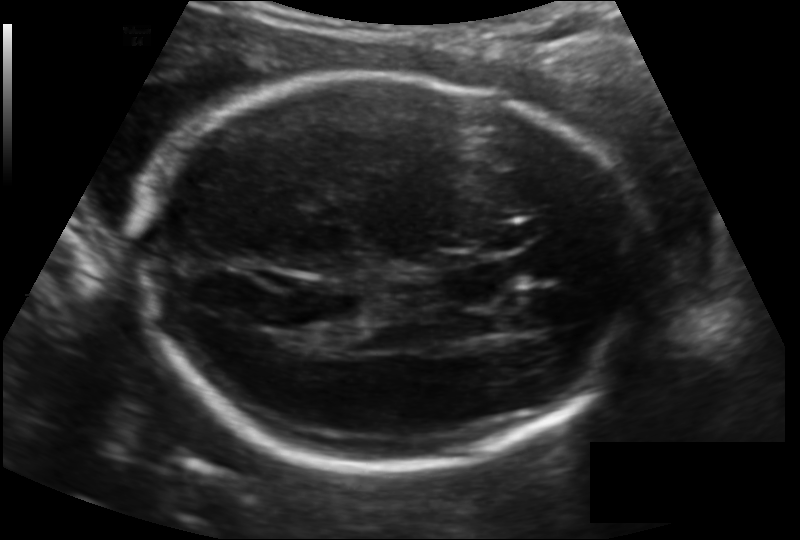
Measure the fetal head circumference shown in this ultrasound image. Image width: 118.2 mm.

Head circumference: 215.5 mm.